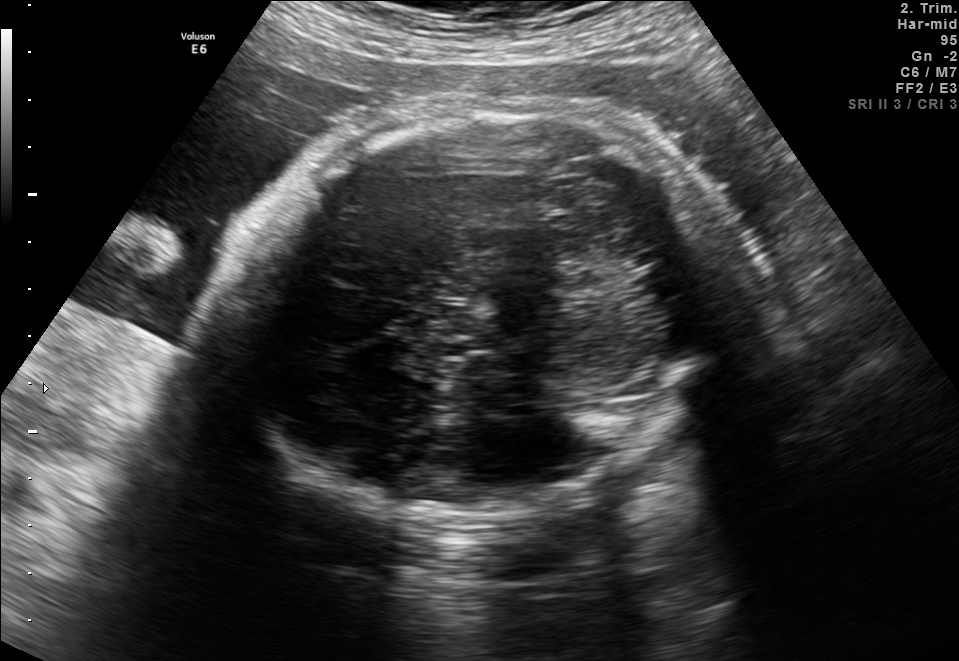
Fetal brain, trans-cerebellum plane. Where is the fetal head?

Head bounding box: [240,103,729,518]